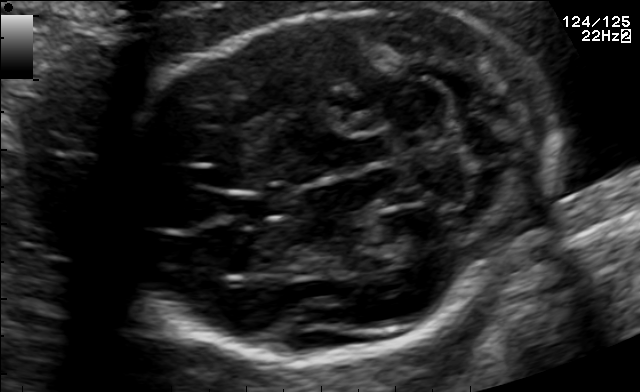
Fetal brain, trans-cerebellum plane. Where is the cavum septum pellucidum?

CSP bounding box: [229,189,284,222]